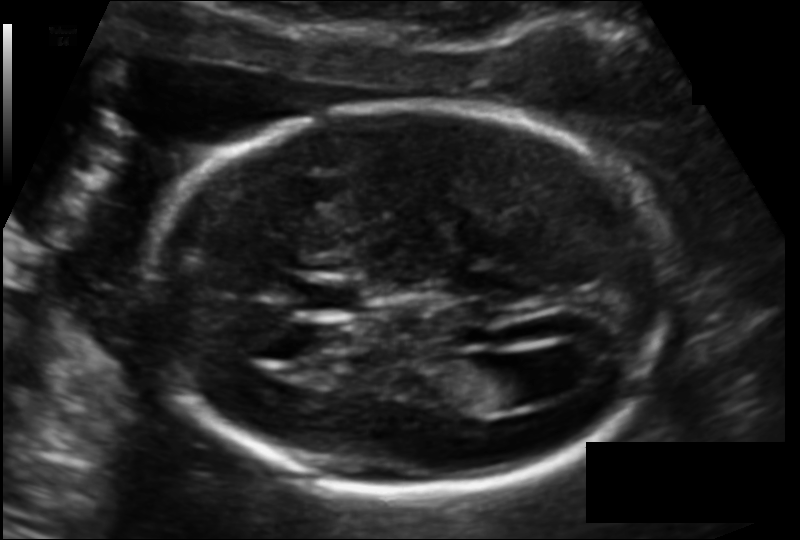
Fetal head ultrasound. Image width: 94.5 mm. Give [x1,y1,x2,y2] bounding boxes for each visible structure among: fetal head, CSP, LV.

Head: [147,105,668,491]
CSP: [299,277,364,314]
Lateral ventricle: [461,354,542,413]